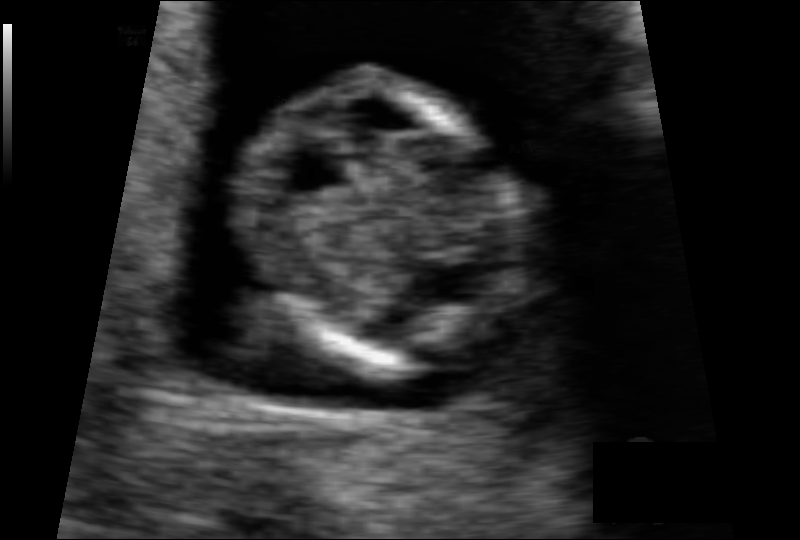
Fetal head ultrasound. Image width: 59.9 mm. Locate the fetal head and, if visible, the cavum septum pellucidum (CSP) and lateral ventricle (LV). Give bounding boxes as [x1,y1,x2,y2].

Head: [237,78,533,373]